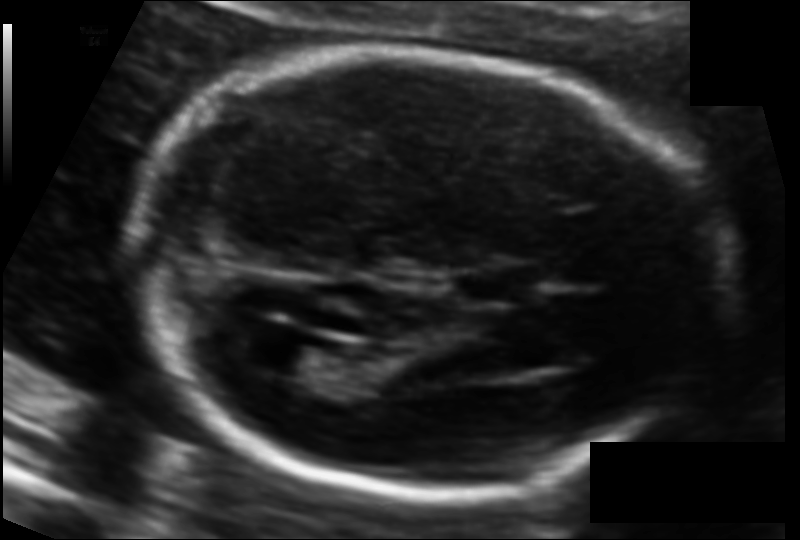
Fetal head ultrasound. Image width: 82.9 mm. Locate the cavum septum pellucidum.

CSP: [468,267,539,304]